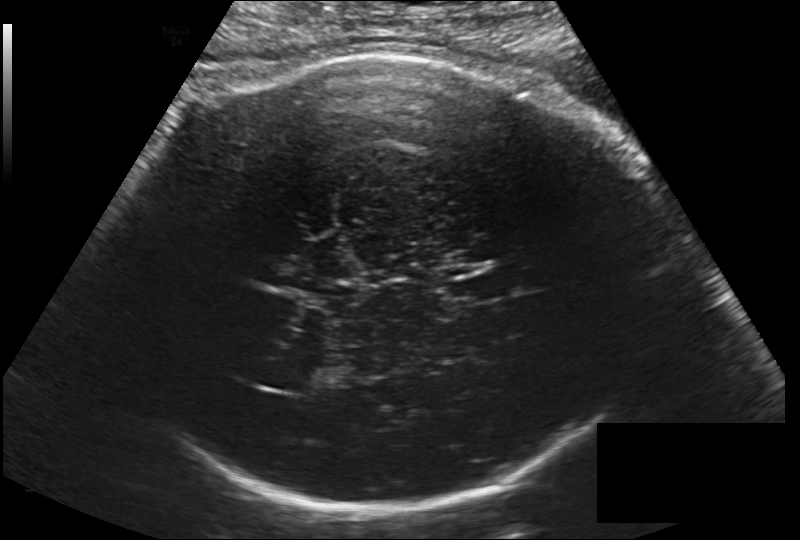
In this fetal head ultrasound, give the bounding box of the fetal head. Image width: 162.2 mm.

[113,50,658,508]